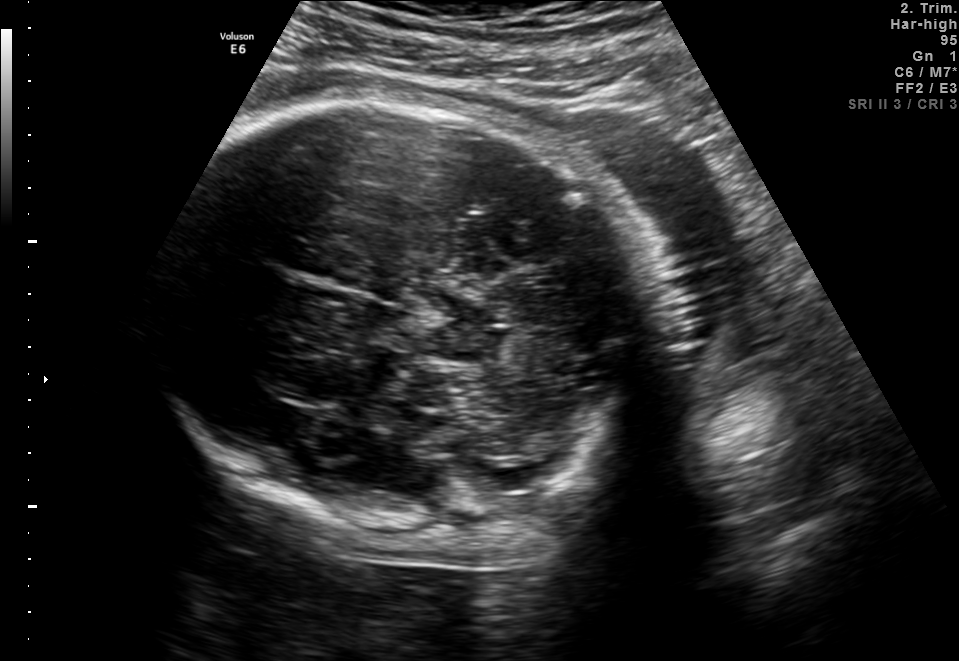
Fetal brain, trans-thalamic plane. Give [x1,y1,x2,y2] bounding boxes for each visible structure among: fetal head, CSP, LV.

Head: [159,102,668,535]